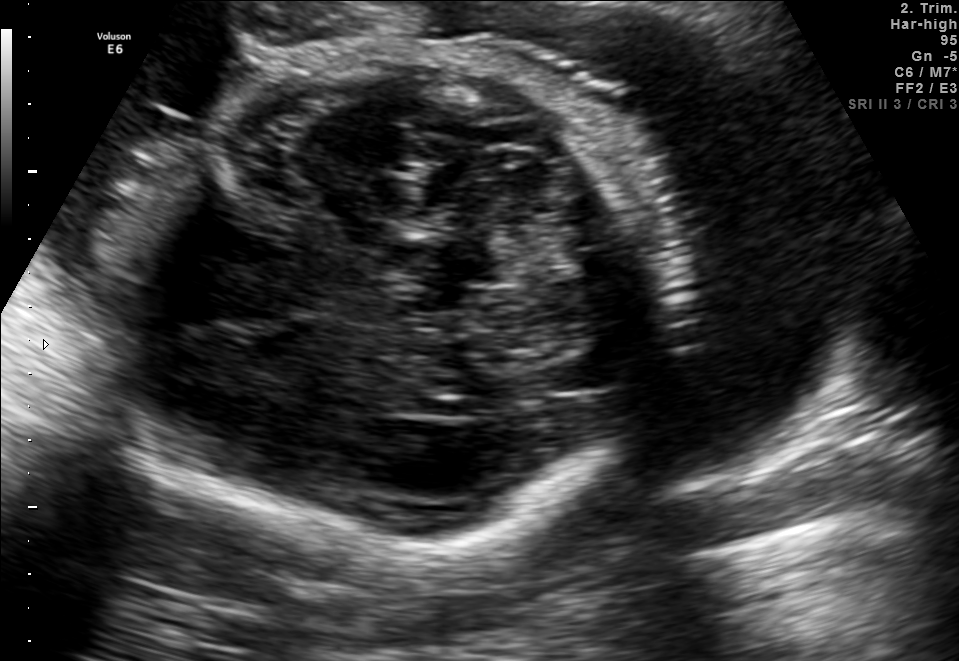
This is a 2D ultrasound frame. Does it show fetal abdomen, fetal brain, fetal femur, fetal thorax, maternal cervix, or other? If it's fetal brain and one of the three standard brain planes (trans-thalamic, trans-cerebellum, trans-ventricular), name which.

Fetal brain (trans-cerebellum plane)